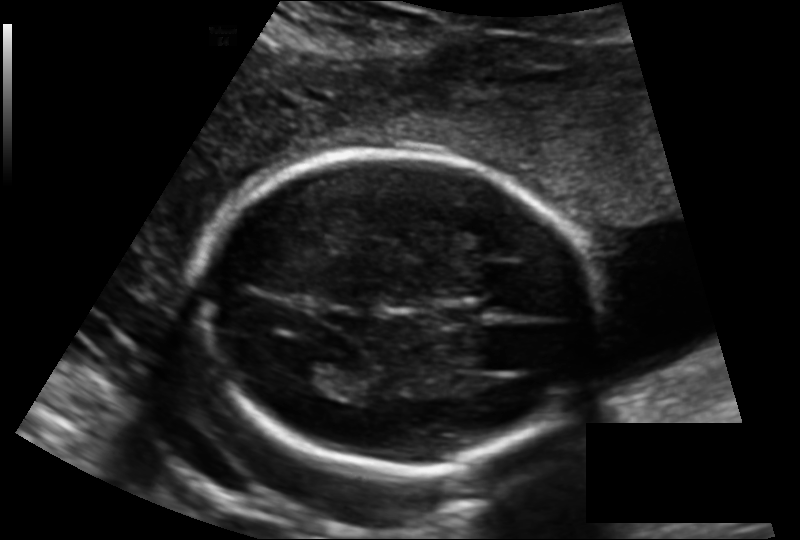
Fetal head ultrasound. Image width: 114.7 mm. Where is the cavum septum pellucidum?

CSP bounding box: [434,300,482,330]